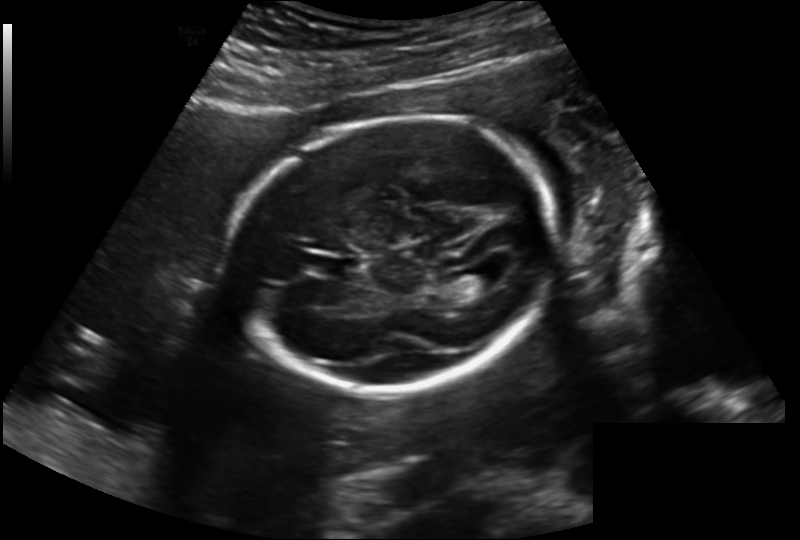
Measure the fetal head circumference shown in this ultrasound image. Image width: 161.6 mm.

Head circumference: 194.6 mm.